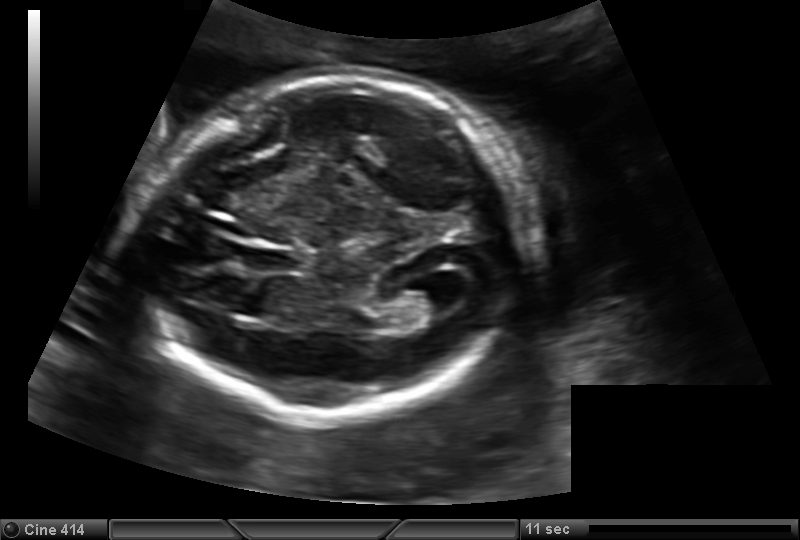
What is the fetal head circumference? Image width is 120.0 mm.

183.5 mm